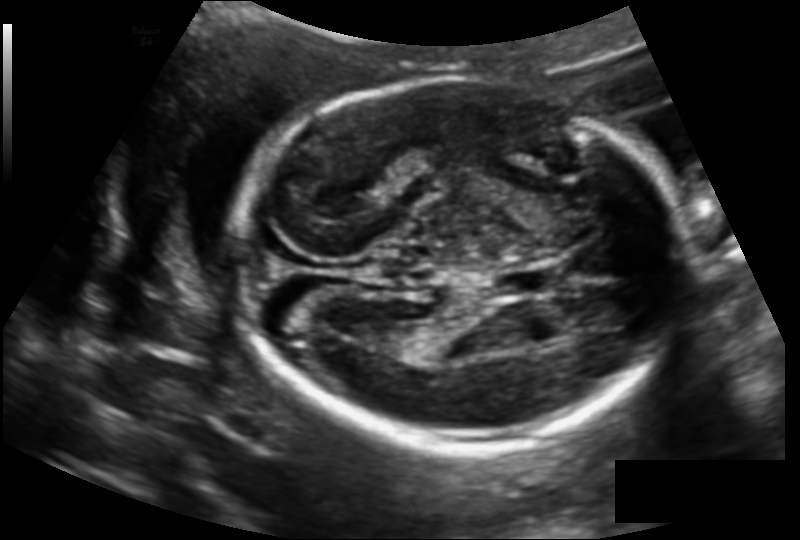
Estimate the fetal head circumference from this 2D ultrasound.

Head circumference: 189.8 mm (image width 116.1 mm).